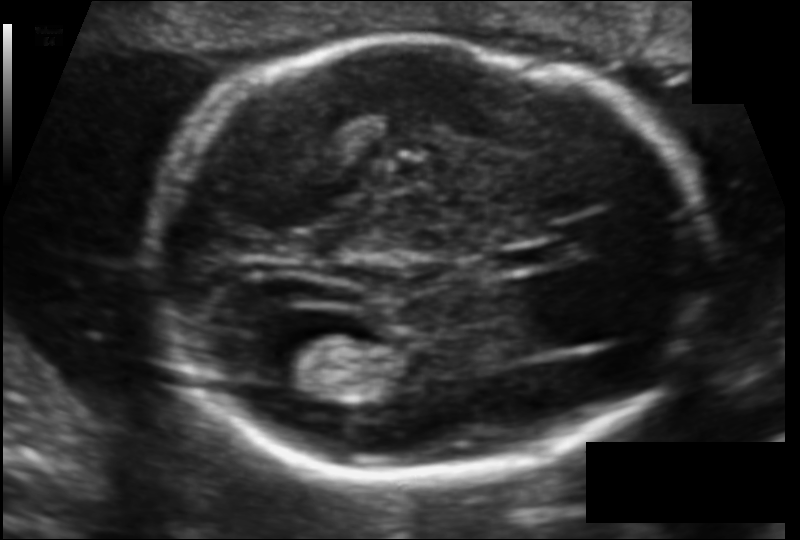
Fetal head ultrasound. Image width: 84.9 mm. Locate the fetal head.

Head: [155,38,703,475]